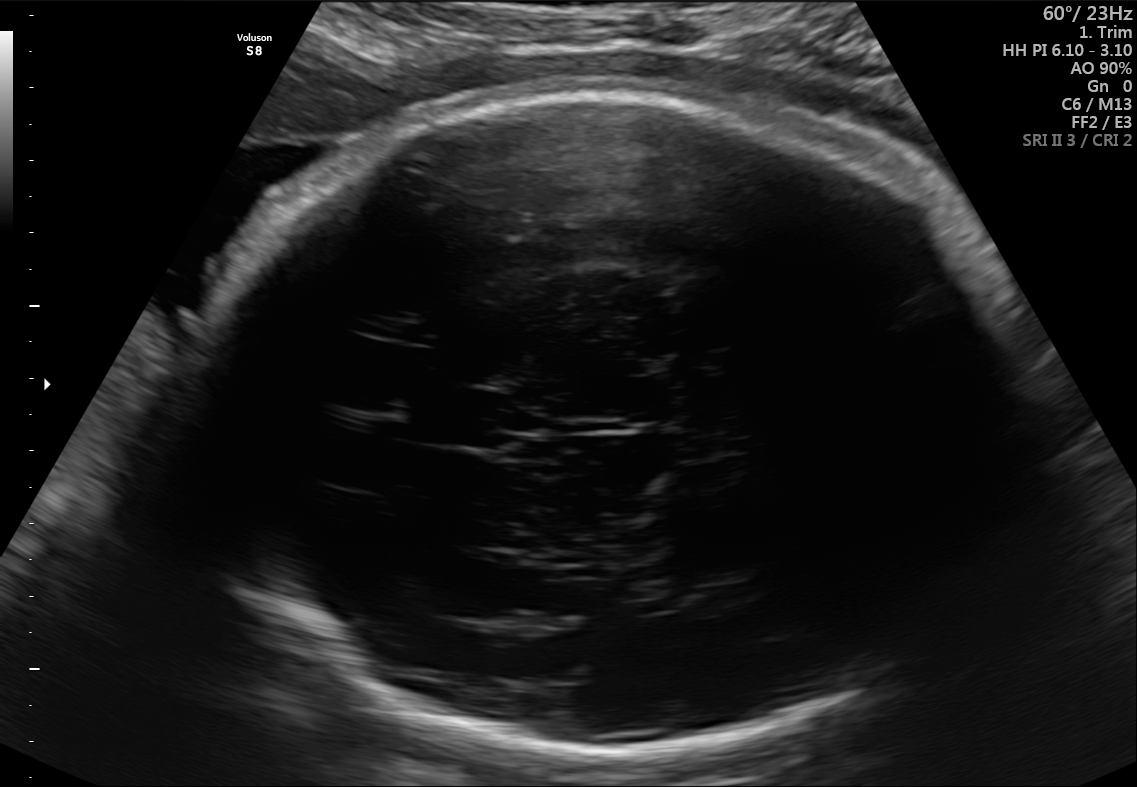
In this fetal brain, trans-thalamic plane, give bounding boxes for the head outline, cavum septum pellucidum (CSP), and lateral ventricle (LV), where visible.

Head: [179,86,1029,749]
CSP: [418,381,531,452]